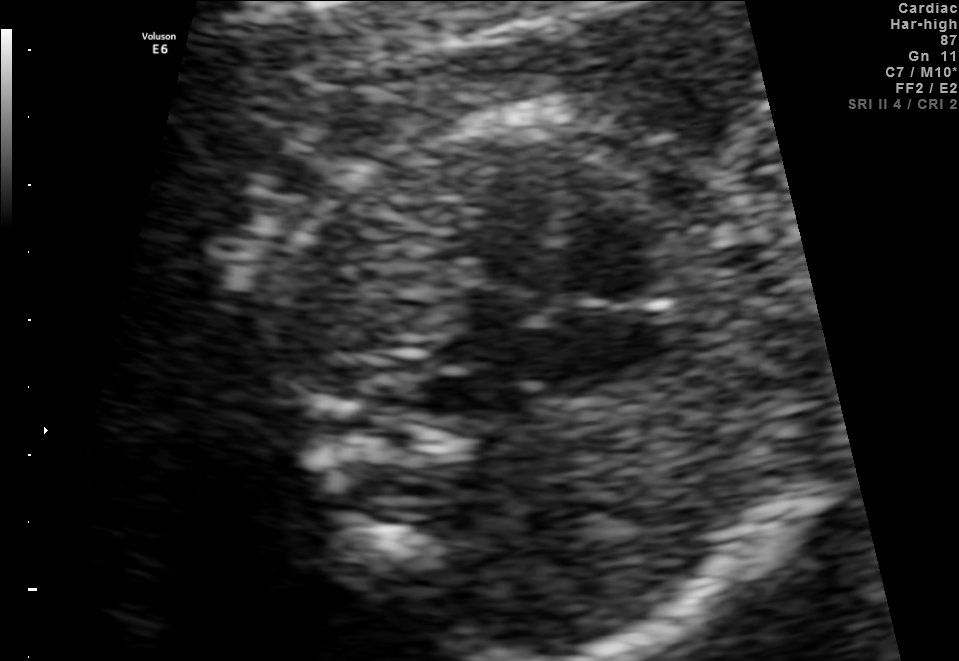
Classify this ultrasound image as one of these — fetal abdomen, fetal brain, fetal femur, fetal thorax, maternal cervix, or other. If it's fetal brain and one of the three standard brain planes (trans-thalamic, trans-cerebellum, trans-ventricular), name which.

Fetal thorax